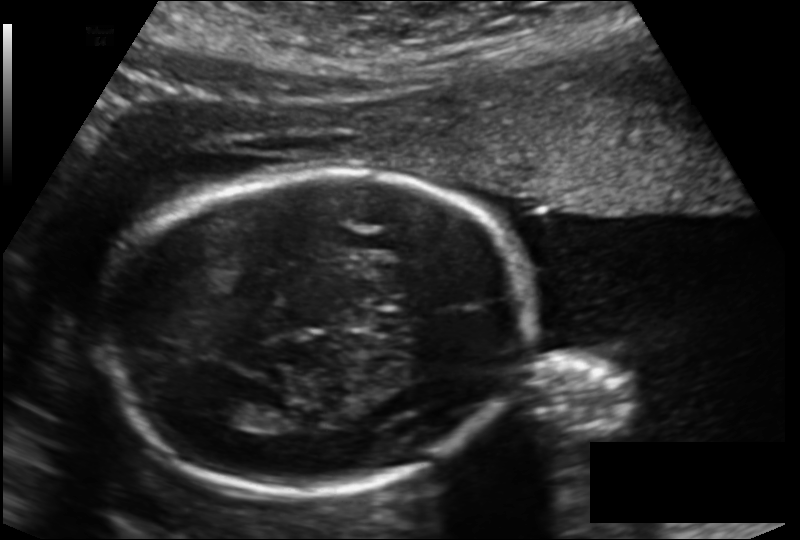
In this fetal head ultrasound, give the bounding box of the fetal head. Image width: 123.8 mm.

[108,172,531,494]